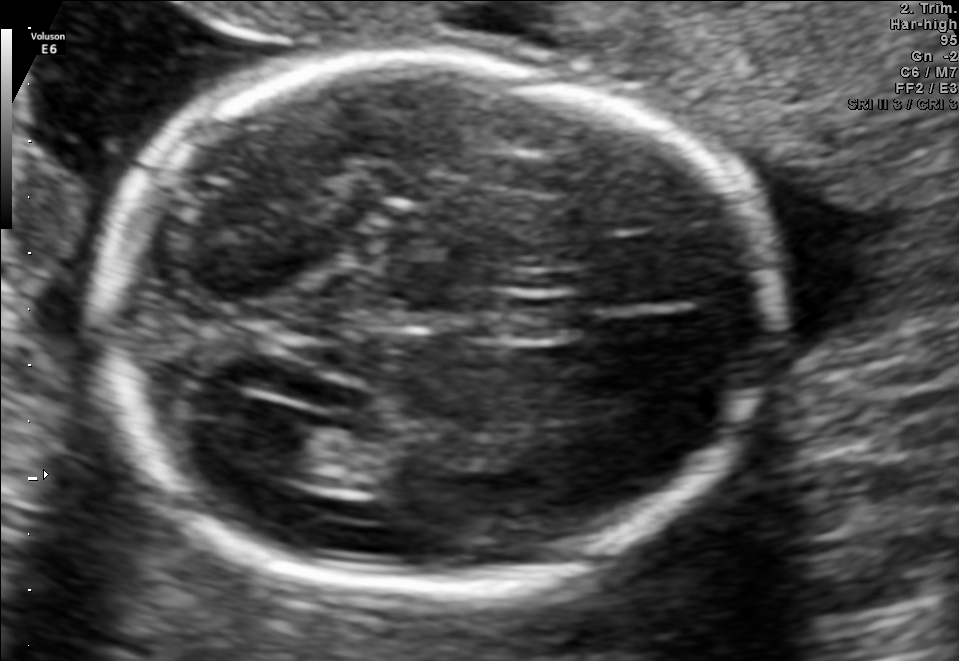
In this fetal brain, trans-ventricular plane, give the bounding box of the fetal head.

[80,41,797,612]